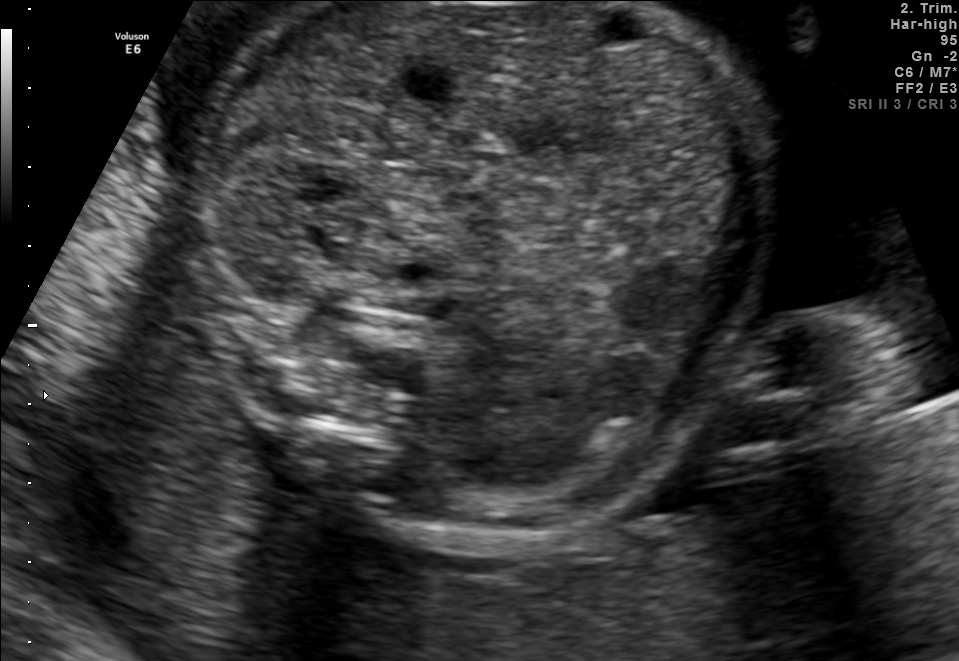
Which standard ultrasound plane is shown: fetal abdomen, fetal brain, fetal femur, fetal thorax, maternal cervix, or other? If it's fetal brain and one of the three standard brain planes (trans-thalamic, trans-cerebellum, trans-ventricular), name which.

Other